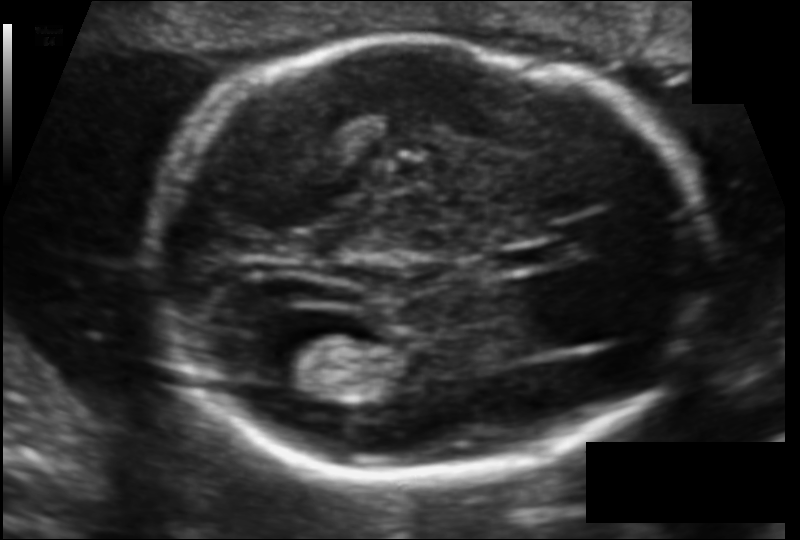
Estimate the fetal head circumference from this 2D ultrasound. Image width: 84.9 mm.

Head circumference: 171.0 mm.